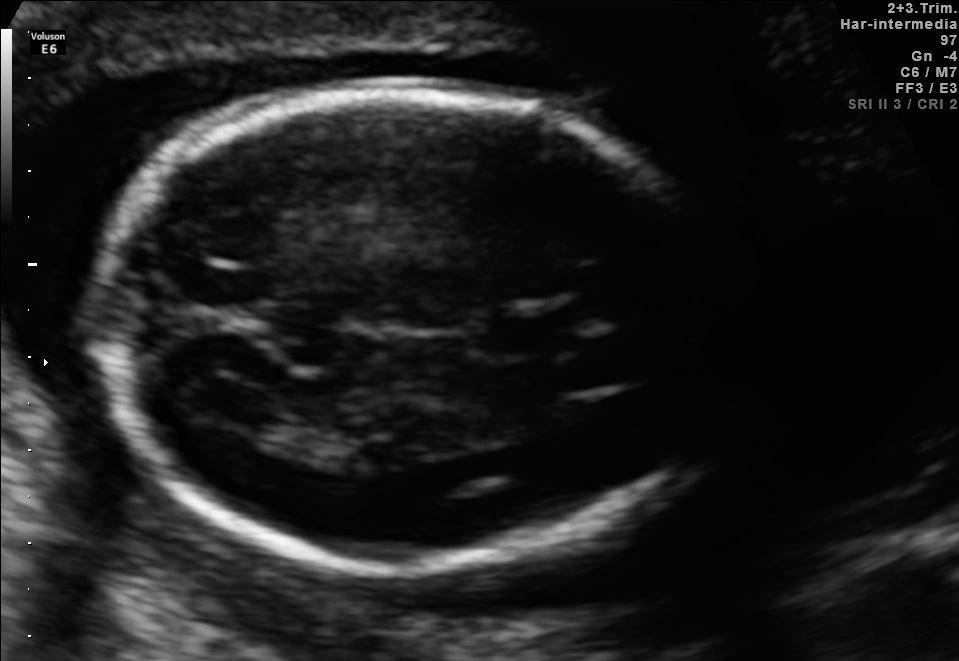
Fetal brain, trans-ventricular plane. Locate the lateral ventricle.

Lateral ventricle: [193,372,274,436]